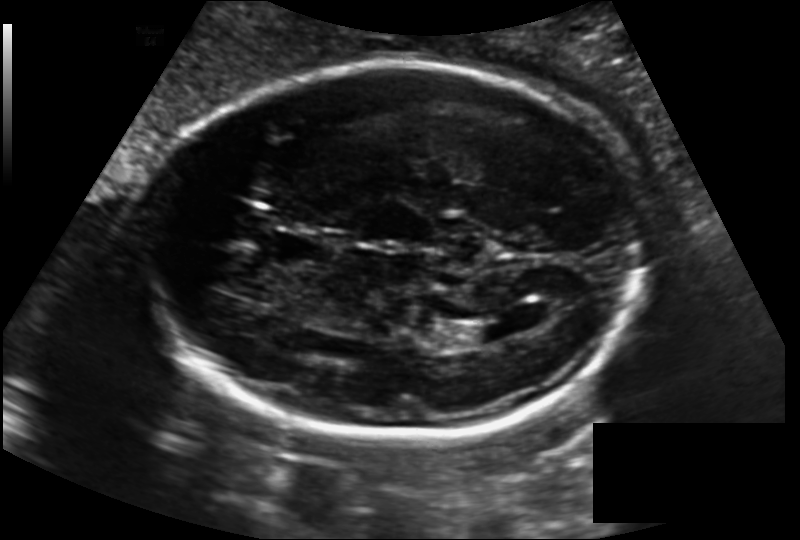
From this fetal ultrasound, estimate the head circumference (image width 130.6 mm).

Head circumference: 231.9 mm.